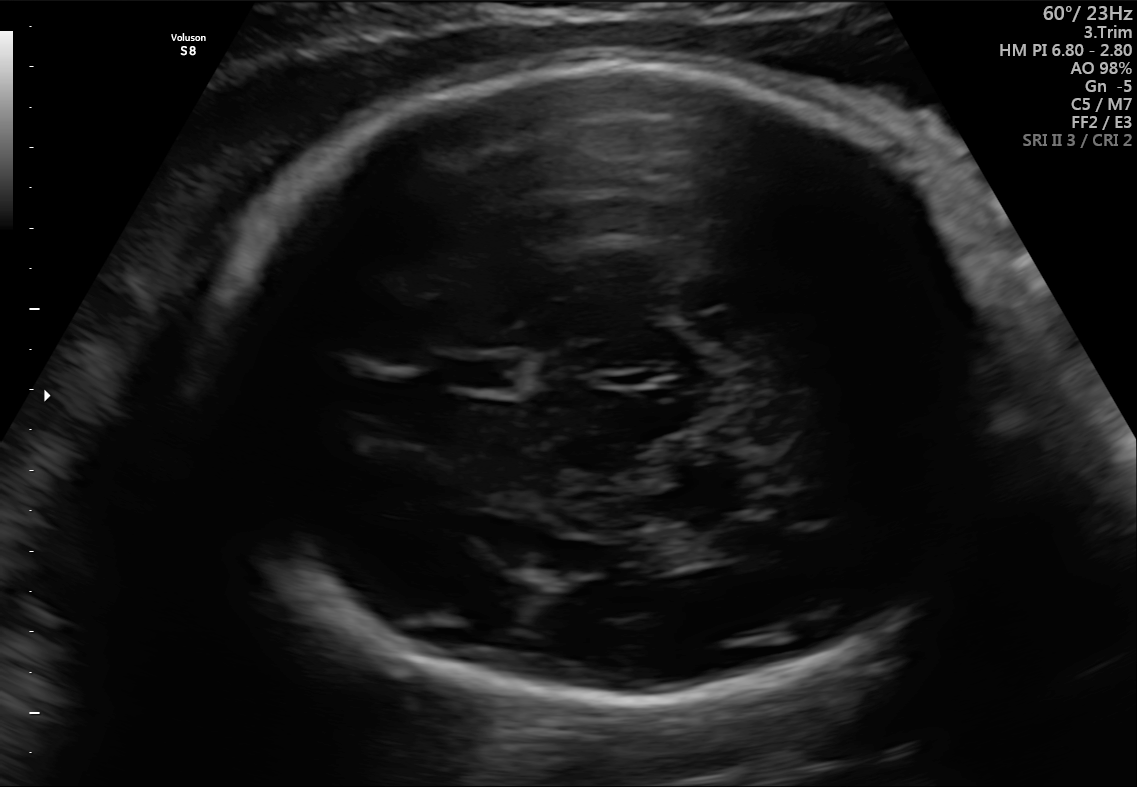
In this fetal brain, trans-thalamic plane, give the bounding box of the fetal head.

[199,64,1026,706]